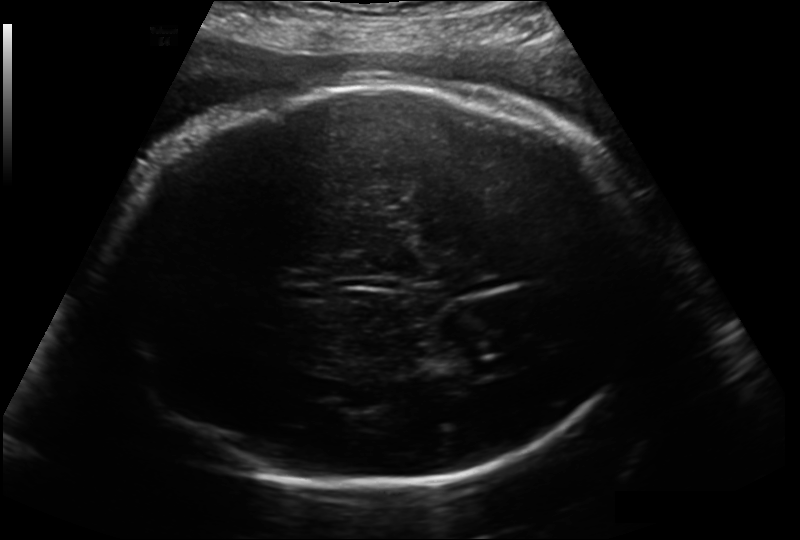
Fetal head ultrasound. Image width: 171.3 mm. Locate the fetal head and, if visible, the cavum septum pellucidum (CSP) and lateral ventricle (LV). Give bounding boxes as [x1,y1,x2,y2].

Head: [101,83,647,489]